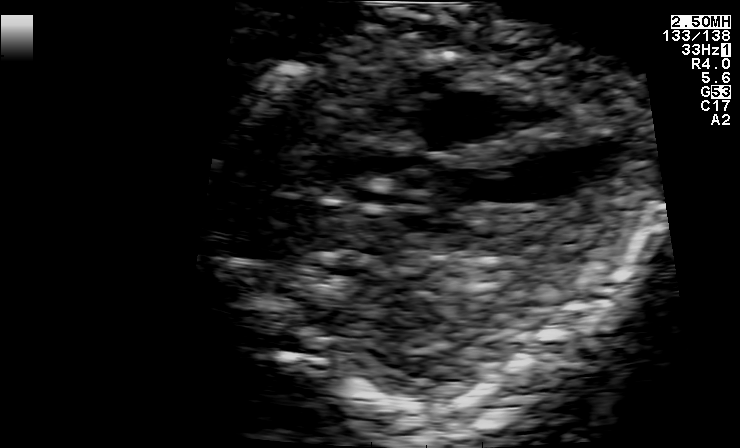
Classify this ultrasound image as one of these — fetal abdomen, fetal brain, fetal femur, fetal thorax, maternal cervix, or other. If it's fetal brain and one of the three standard brain planes (trans-thalamic, trans-cerebellum, trans-ventricular), name which.

Fetal thorax